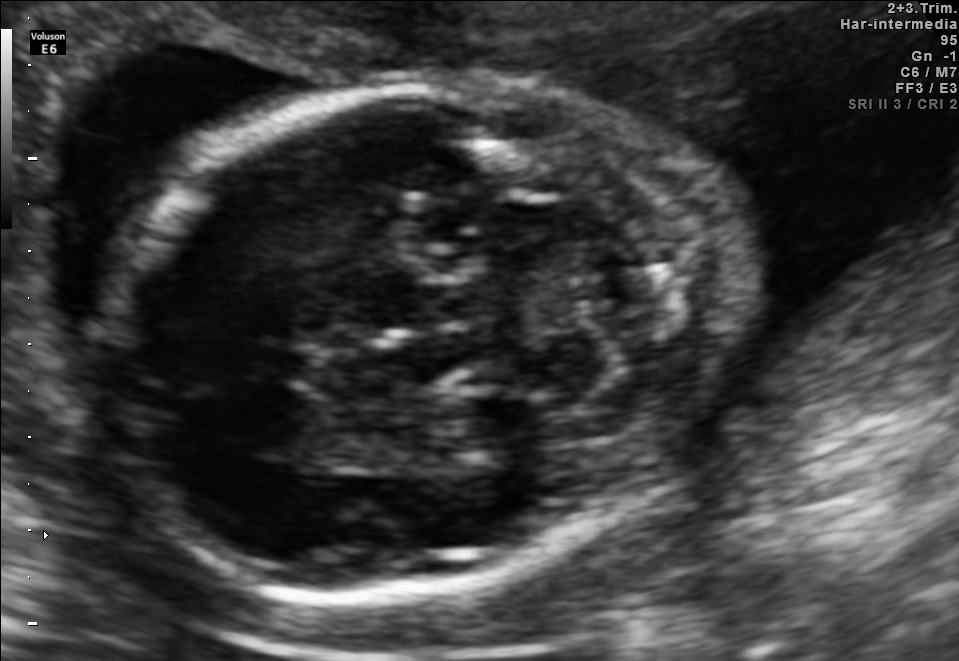
In this fetal brain, trans-cerebellum plane, give the bounding box of the fetal head.

[102,78,745,591]